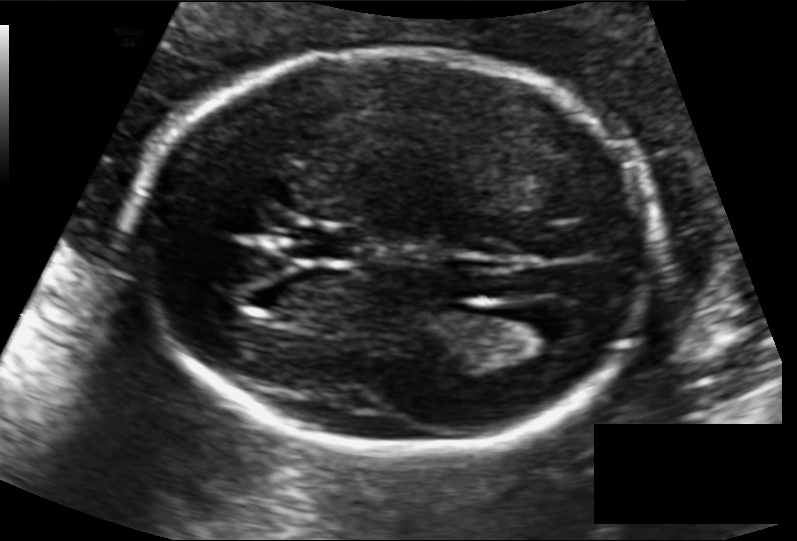
Fetal head ultrasound. Image width: 94.0 mm. Where is the fetal head?

Head bounding box: [124,49,653,458]